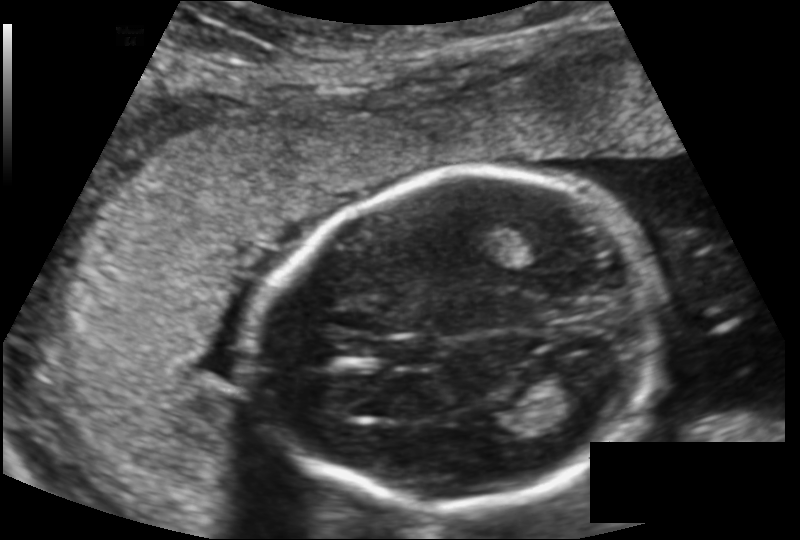
From this fetal ultrasound, estimate the head circumference (image width 119.2 mm).

Head circumference: 182.4 mm.